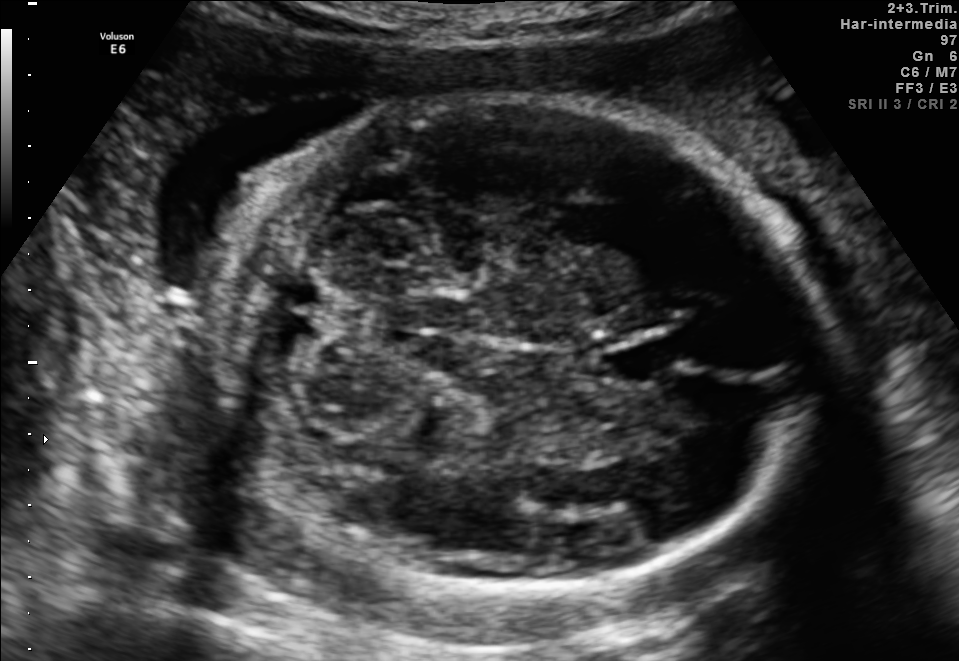
Which standard ultrasound plane is shown: fetal abdomen, fetal brain, fetal femur, fetal thorax, maternal cervix, or other? If it's fetal brain and one of the three standard brain planes (trans-thalamic, trans-cerebellum, trans-ventricular), name which.

Fetal brain (trans-cerebellum plane)